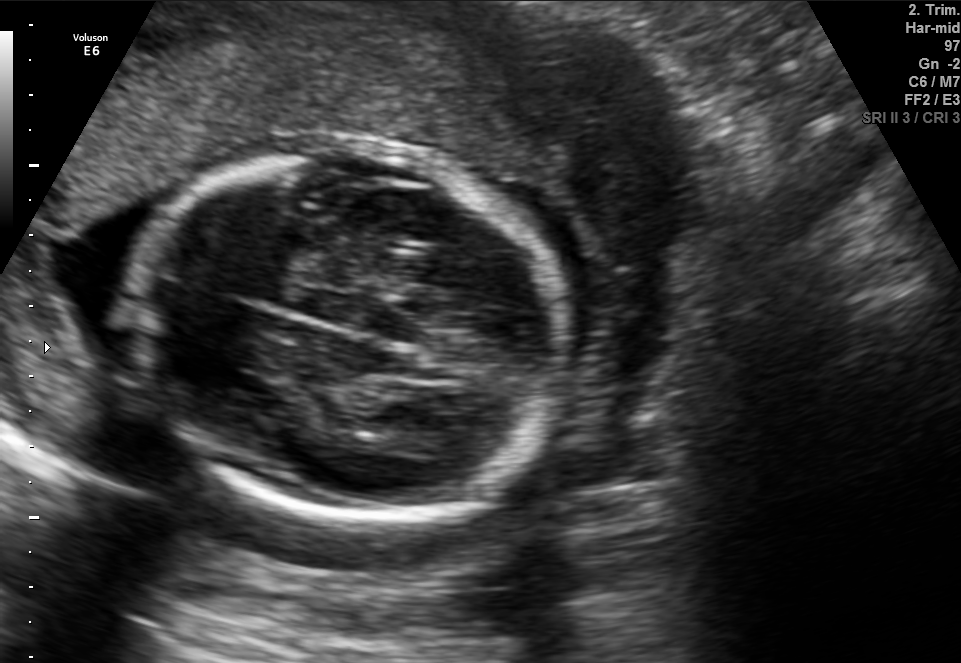
Fetal brain, trans-thalamic plane. Give [x1,y1,x2,y2] bounding boxes for each visible structure among: fetal head, CSP, LV.

Head: [122,147,572,520]